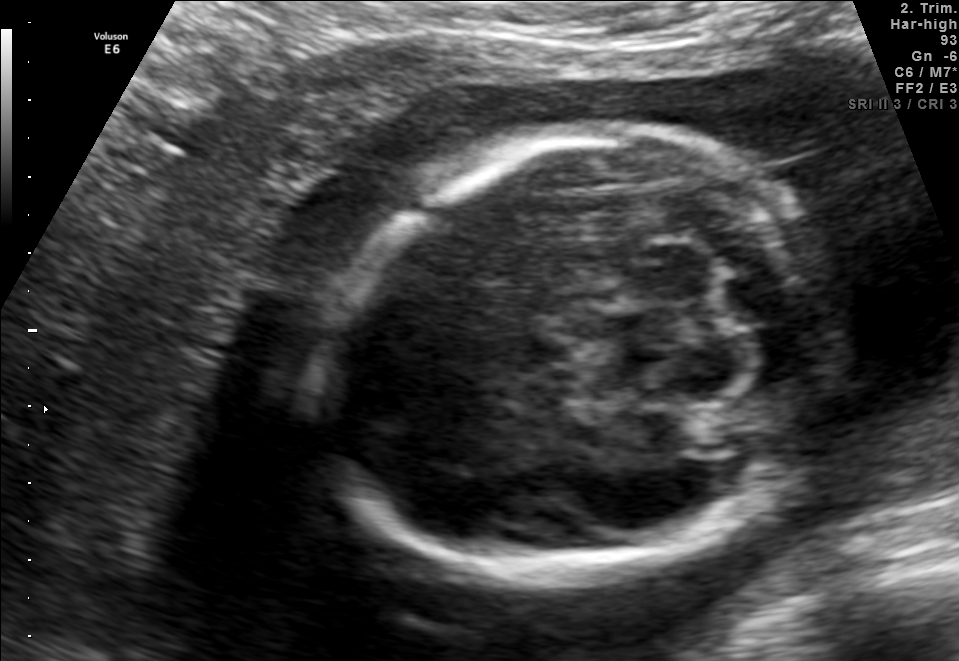
Fetal brain, trans-cerebellum plane. Locate the fetal head and, if visible, the cavum septum pellucidum (CSP) and lateral ventricle (LV). Give bounding boxes as [x1,y1,x2,y2].

Head: [323,127,826,582]